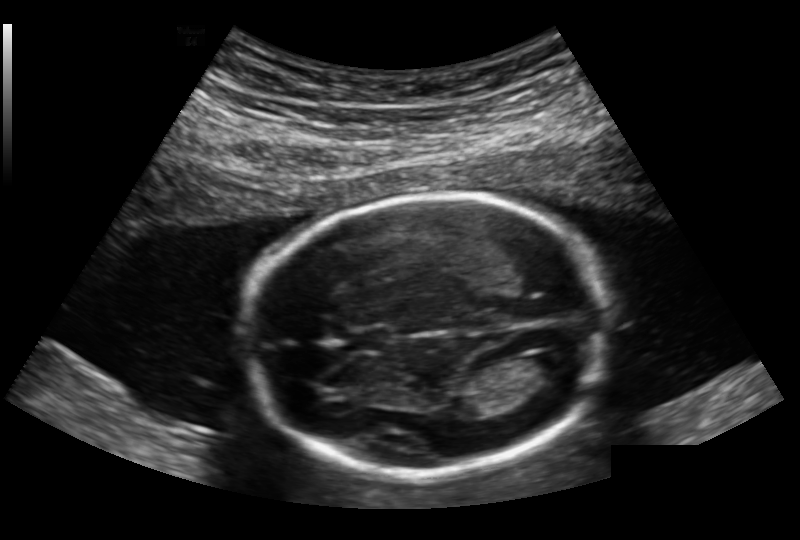
Estimate the fetal head circumference from this 2D ultrasound.

Head circumference: 180.6 mm (image width 134.4 mm).